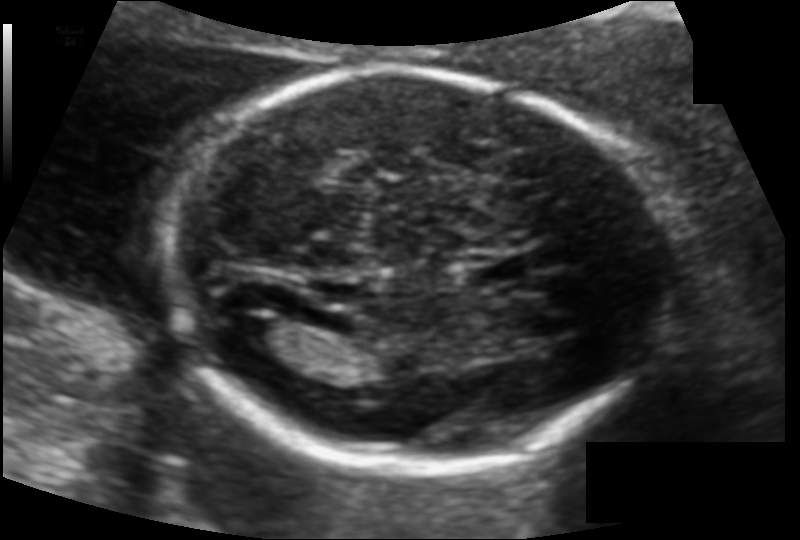
Estimate the fetal head circumference from this 2D ultrasound.

Head circumference: 167.8 mm (image width 91.9 mm).